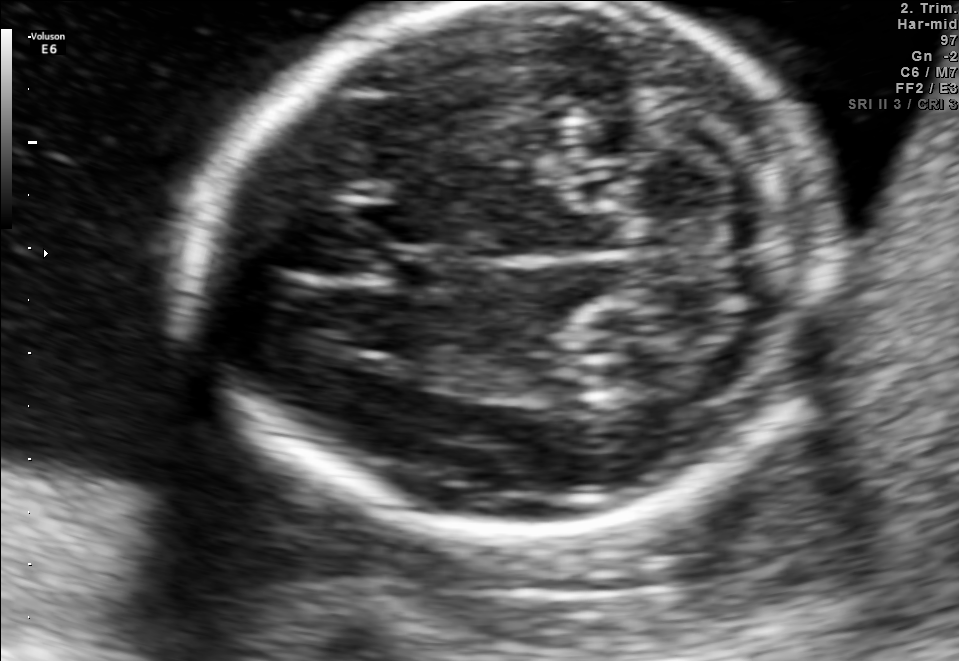
Fetal brain, trans-cerebellum plane. Where is the fetal head?

Head bounding box: [188,4,841,537]